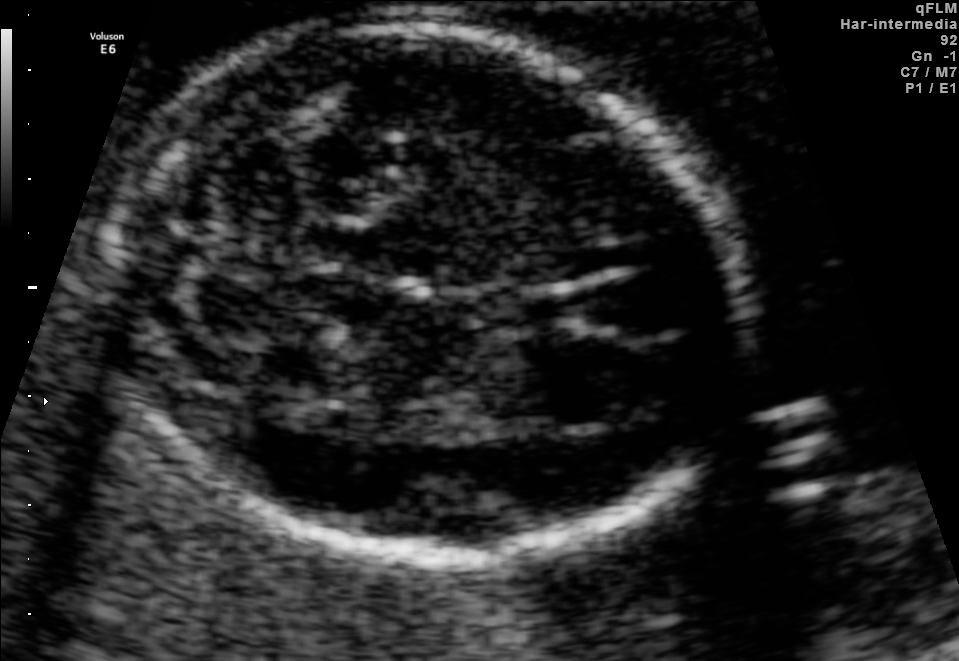
Fetal brain, trans-cerebellum plane. Where is the fetal head?

Head bounding box: [119,27,740,554]